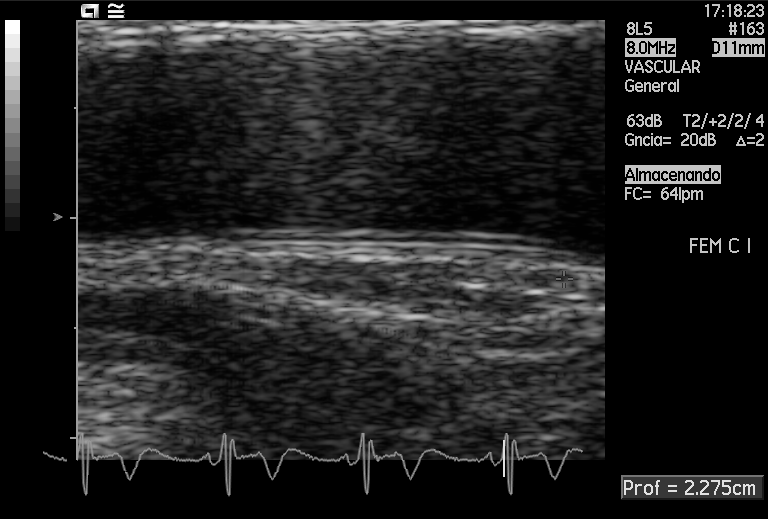
Classify this ultrasound image as one of these — fetal abdomen, fetal brain, fetal femur, fetal thorax, maternal cervix, or other. If it's fetal brain and one of the three standard brain planes (trans-thalamic, trans-cerebellum, trans-ventricular), name which.

Other